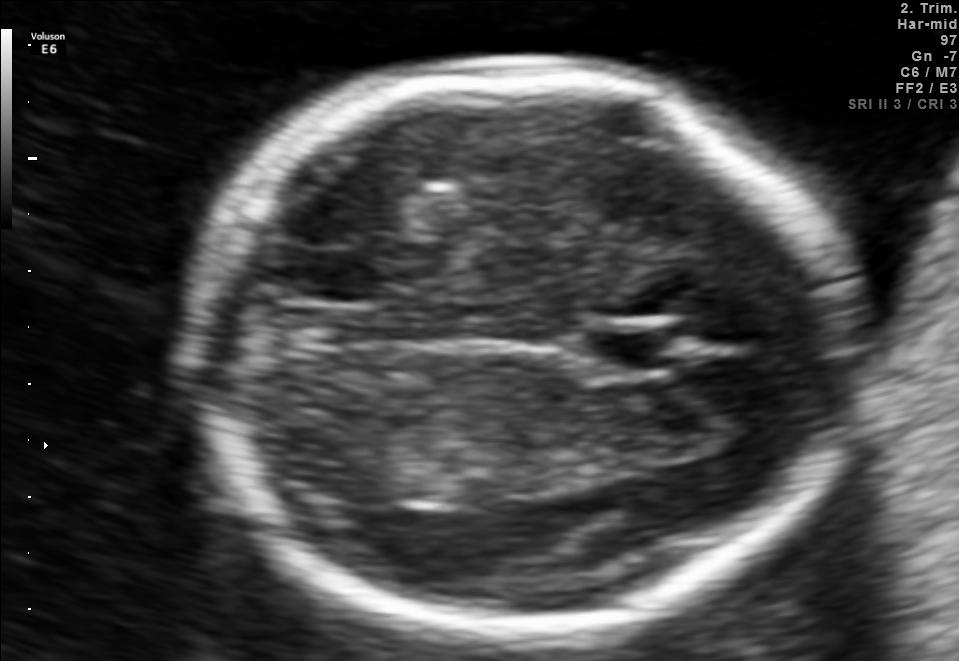
In this fetal brain, trans-thalamic plane, give the bounding box of the cavum septum pellucidum.

[590,323,686,376]